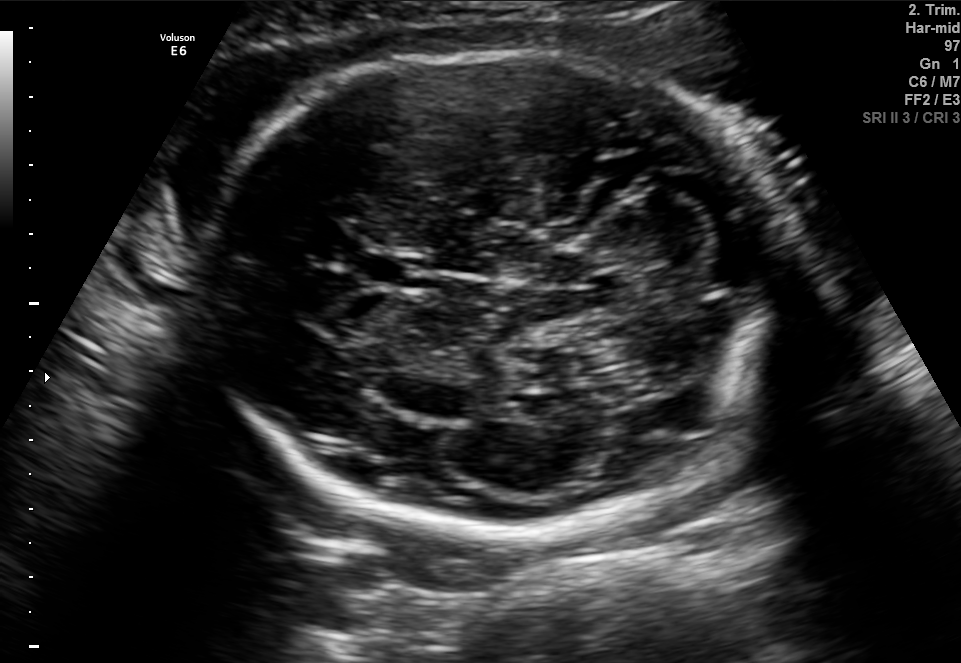
Fetal brain, trans-cerebellum plane. Where is the cavum septum pellucidum?

CSP bounding box: [360,249,428,290]